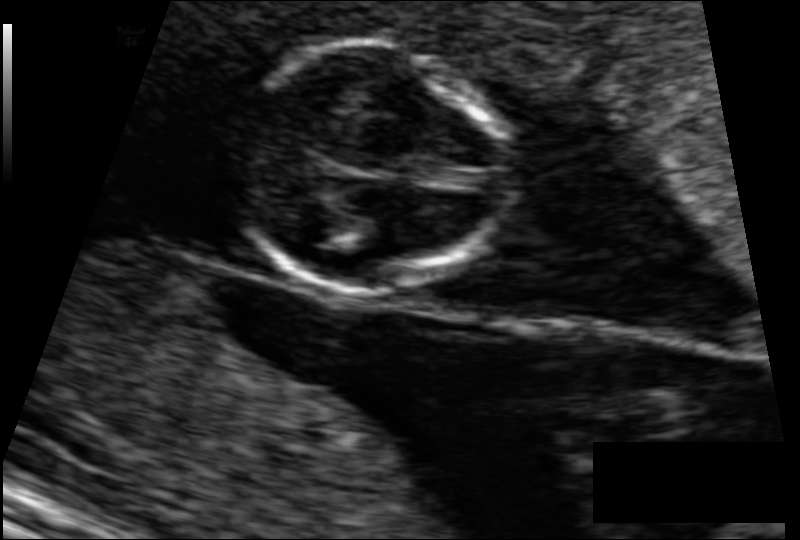
In this fetal head ultrasound, give bounding boxes for the head outline, cavum septum pellucidum (CSP), and lateral ventricle (LV), where visible. Image width: 66.3 mm.

Head: [232,42,510,292]